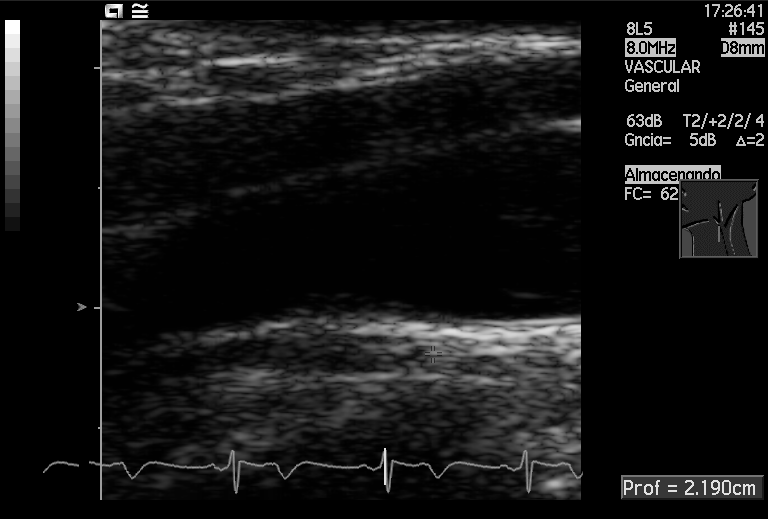
Classify this ultrasound image as one of these — fetal abdomen, fetal brain, fetal femur, fetal thorax, maternal cervix, or other. If it's fetal brain and one of the three standard brain planes (trans-thalamic, trans-cerebellum, trans-ventricular), name which.

Other